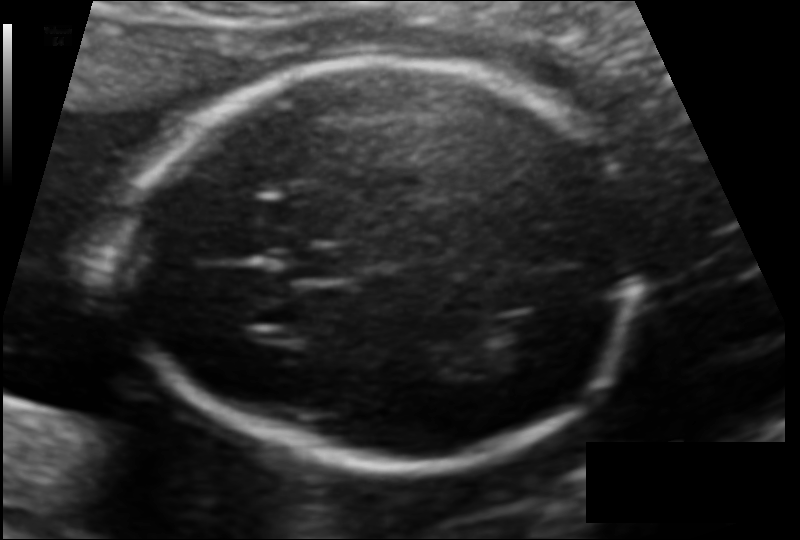
Estimate the fetal head circumference from this 2D ultrasound. Image width: 92.5 mm.

Head circumference: 171.8 mm.